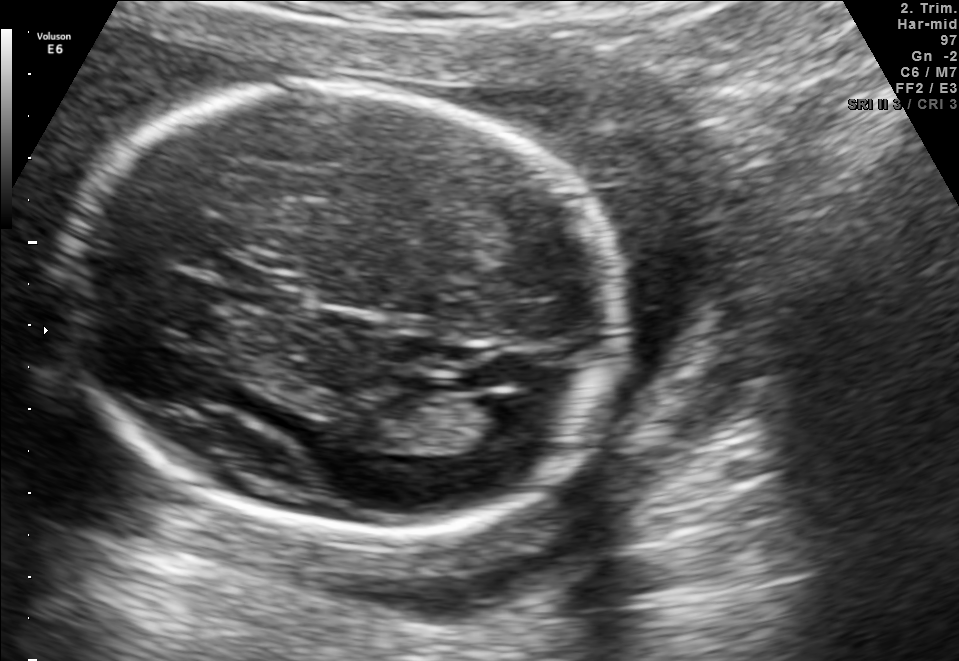
Which standard ultrasound plane is shown: fetal abdomen, fetal brain, fetal femur, fetal thorax, maternal cervix, or other? If it's fetal brain and one of the three standard brain planes (trans-thalamic, trans-cerebellum, trans-ventricular), name which.

Fetal brain (trans-ventricular plane)